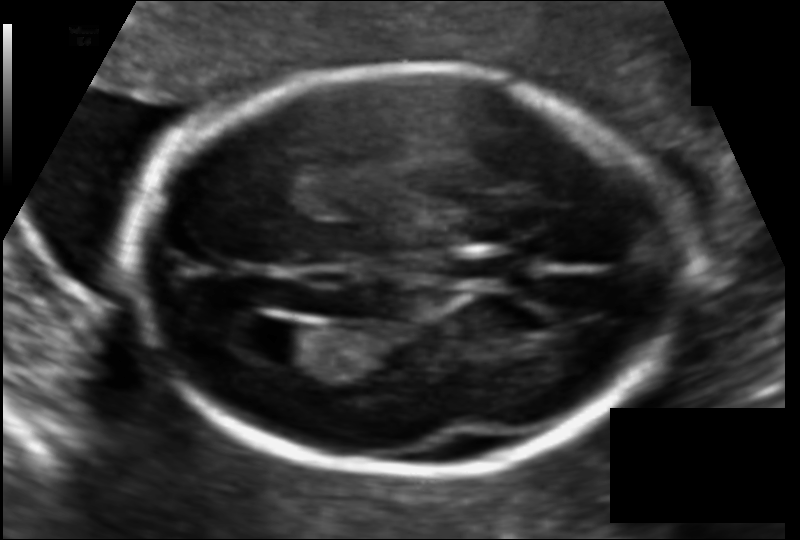
In this fetal head ultrasound, give the bounding box of the lateral ventricle. Image width: 89.2 mm.

[248,316,323,371]